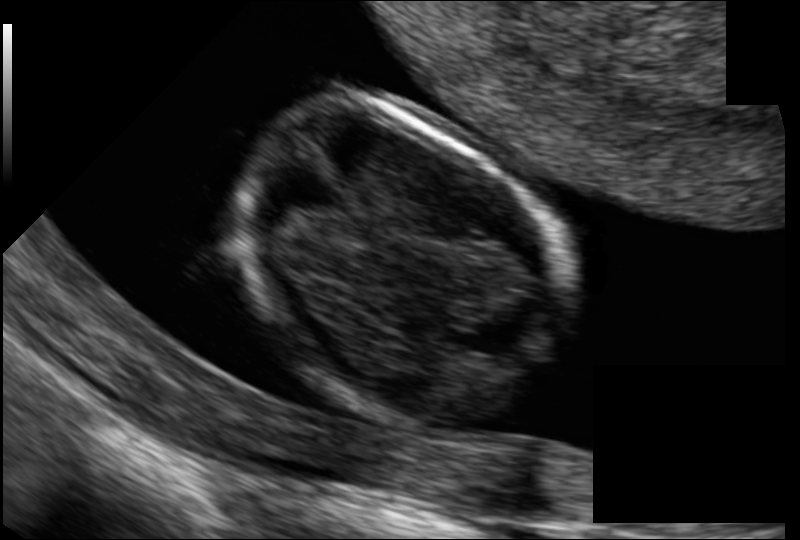
What is the fetal head circumference? Image width is 55.2 mm.

72.7 mm